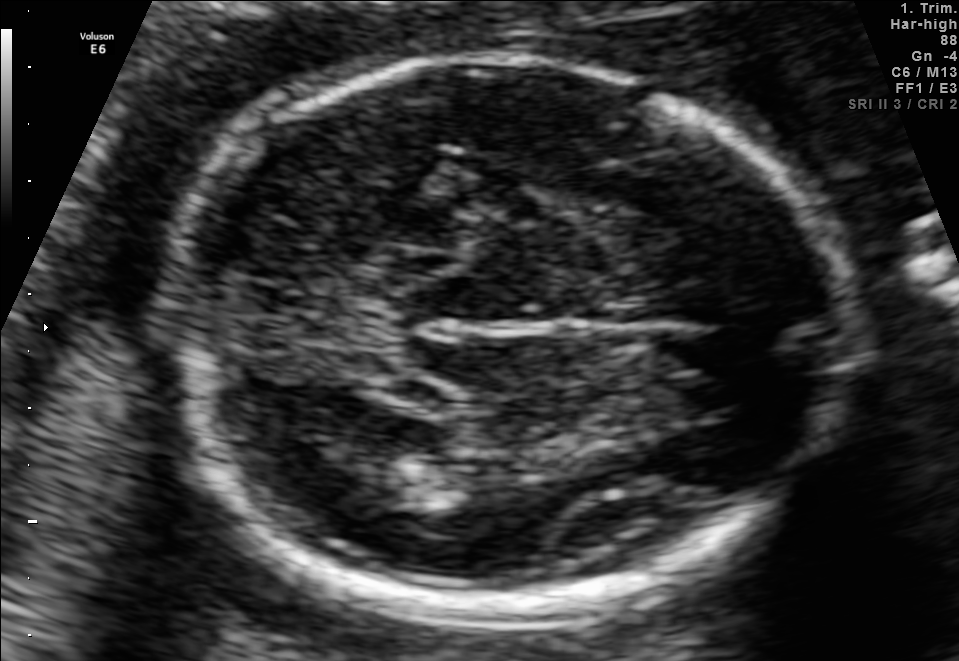
This is a 2D ultrasound frame. Does it show fetal abdomen, fetal brain, fetal femur, fetal thorax, maternal cervix, or other? If it's fetal brain and one of the three standard brain planes (trans-thalamic, trans-cerebellum, trans-ventricular), name which.

Fetal brain (trans-thalamic plane)